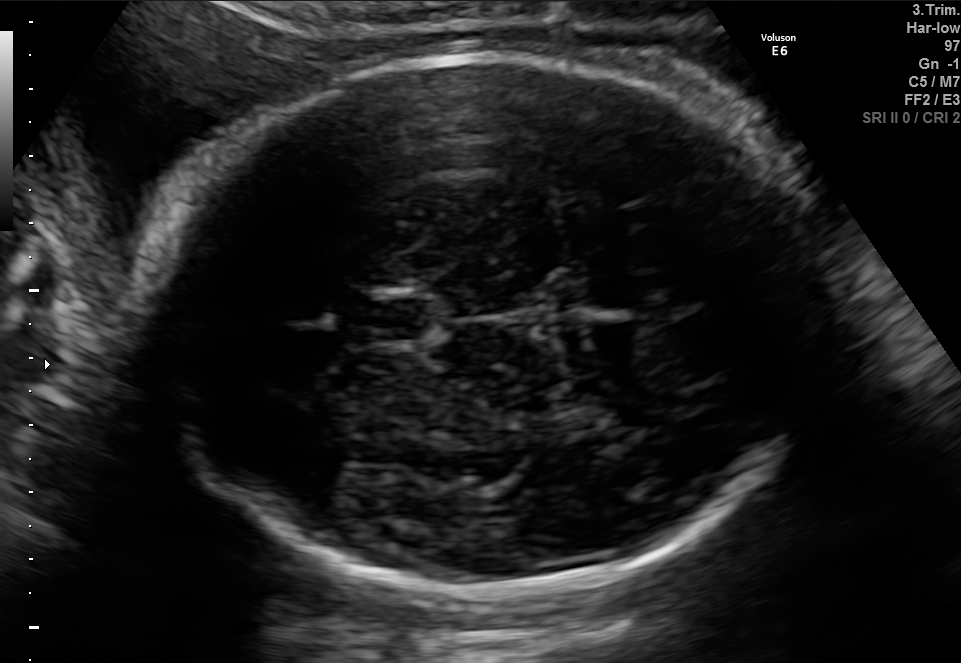
Fetal brain, trans-thalamic plane. Where is the fetal head?

Head bounding box: [155,55,822,586]